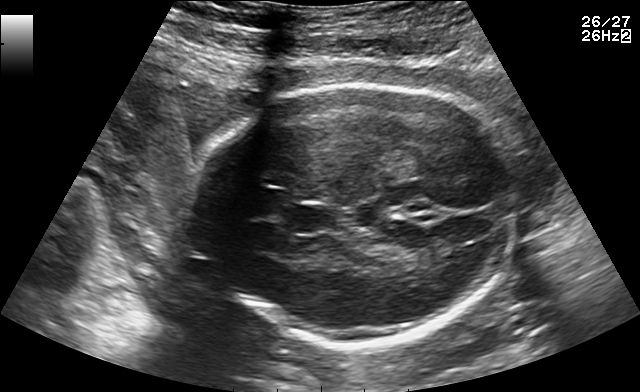
Fetal brain, trans-thalamic plane. Give [x1,y1,x2,y2] bounding boxes for each visible structure among: fetal head, CSP, LV.

Head: [185,85,519,348]